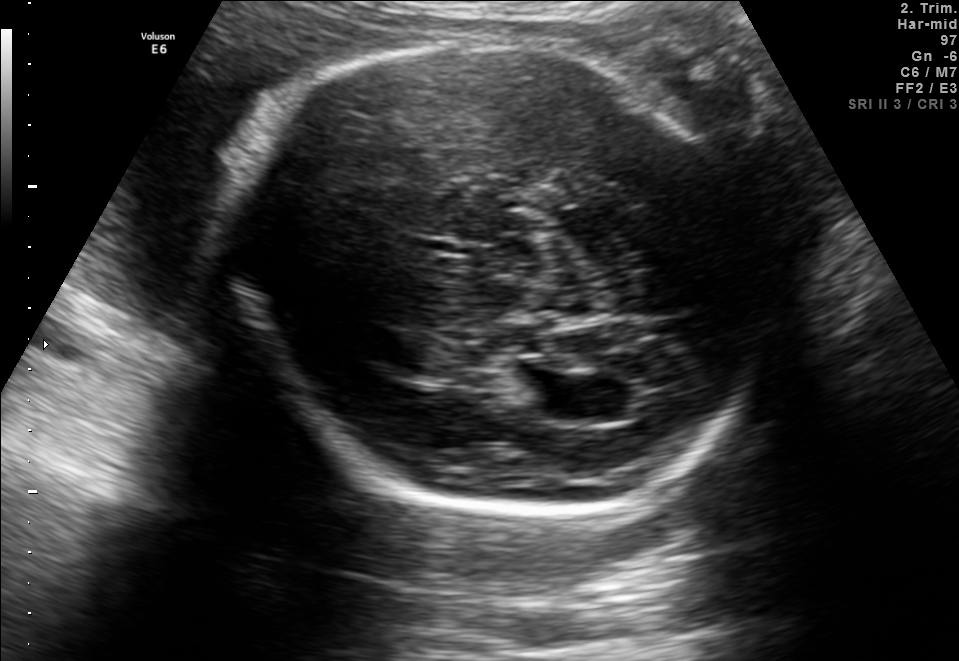
Fetal brain, trans-ventricular plane. Give [x1,y1,x2,y2] bounding boxes for each visible structure among: fetal head, CSP, LV.

Head: [228,28,775,525]
Lateral ventricle: [511,370,587,422]